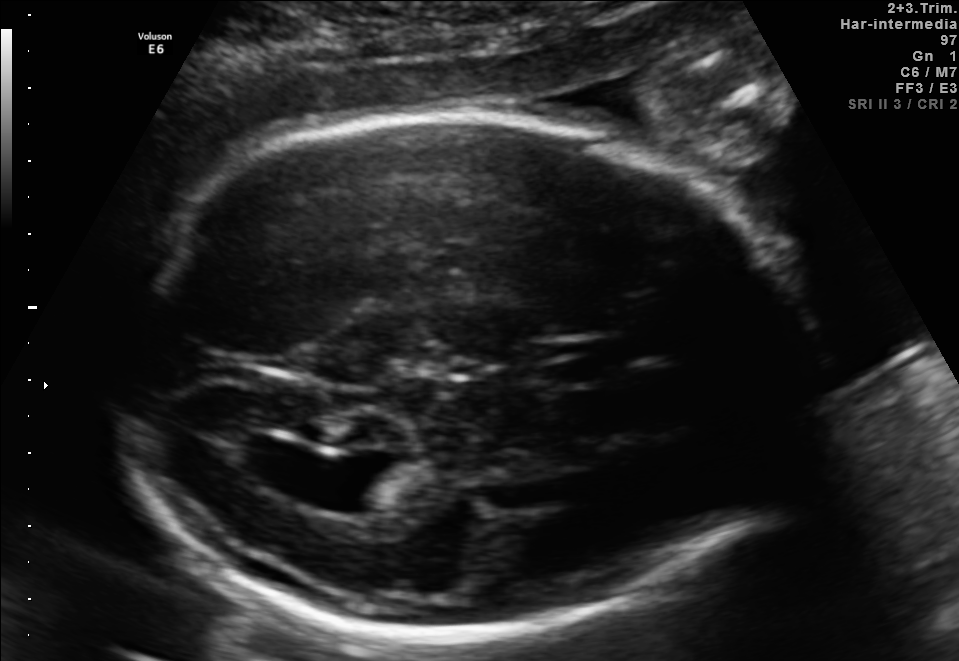
Fetal brain, trans-ventricular plane. Give [x1,y1,x2,y2] bounding boxes for each visible structure among: fetal head, CSP, LV.

Head: [85,107,826,646]
Lateral ventricle: [291,451,385,514]